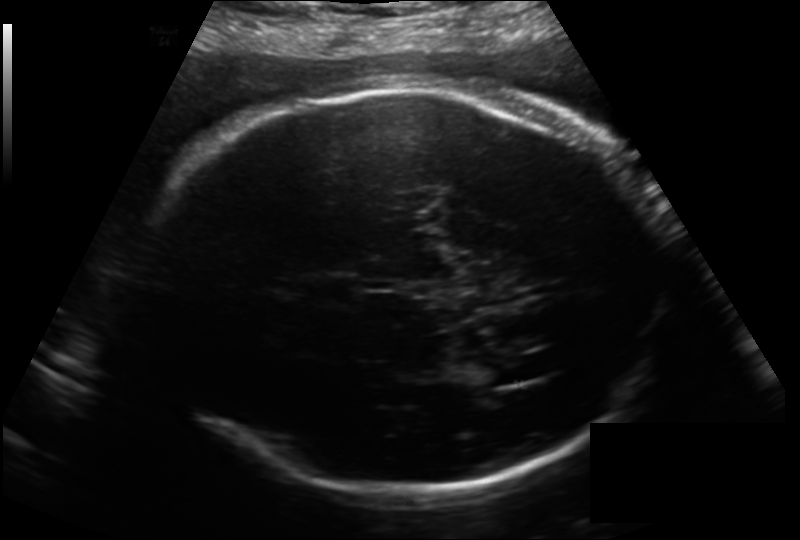
Fetal head ultrasound. Image width: 171.3 mm. Where is the lateral ventricle?

Lateral ventricle bounding box: [461,353,527,393]